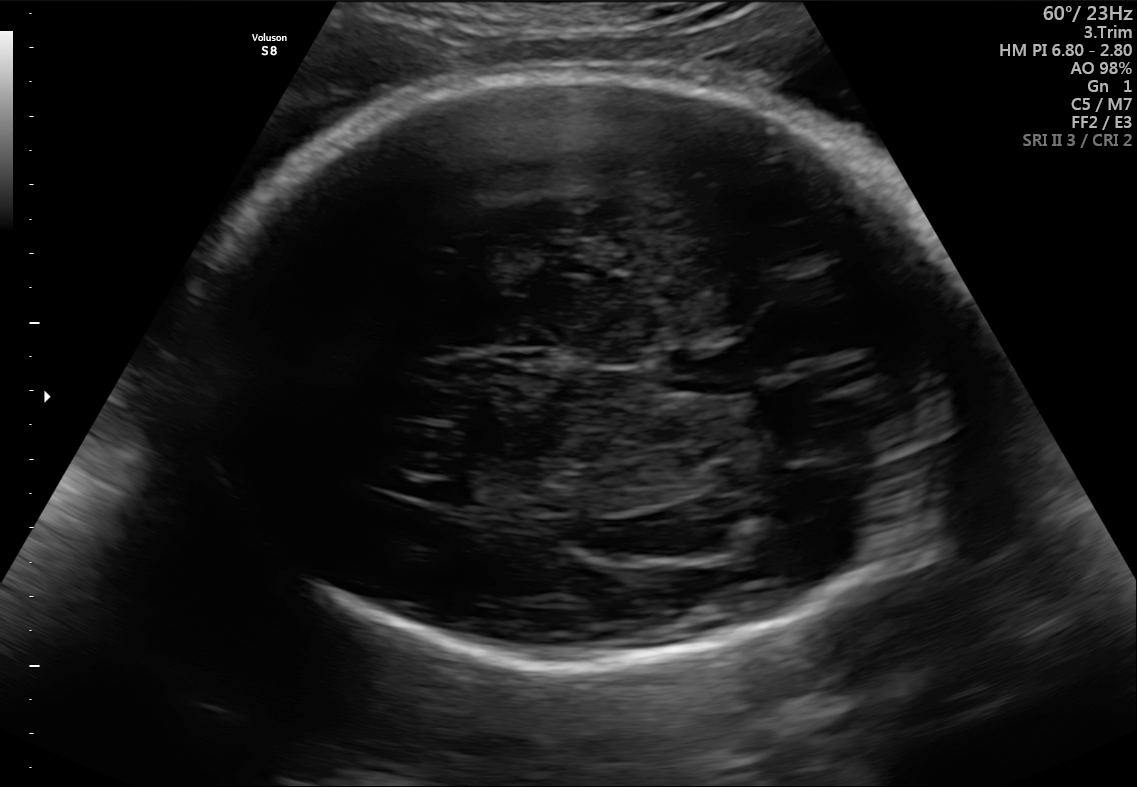
In this fetal brain, trans-thalamic plane, give bounding boxes for the head outline, cavum septum pellucidum (CSP), and lateral ventricle (LV), where visible.

Head: [180,73,964,669]
CSP: [669,353,744,393]
Lateral ventricle: [427,479,484,505]